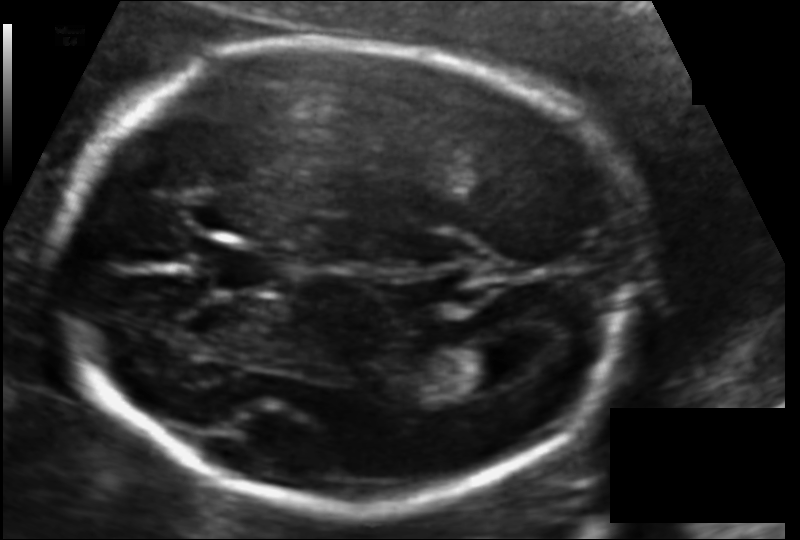
Fetal head ultrasound. Image width: 92.7 mm. Locate the fetal head.

Head: [57,42,631,508]